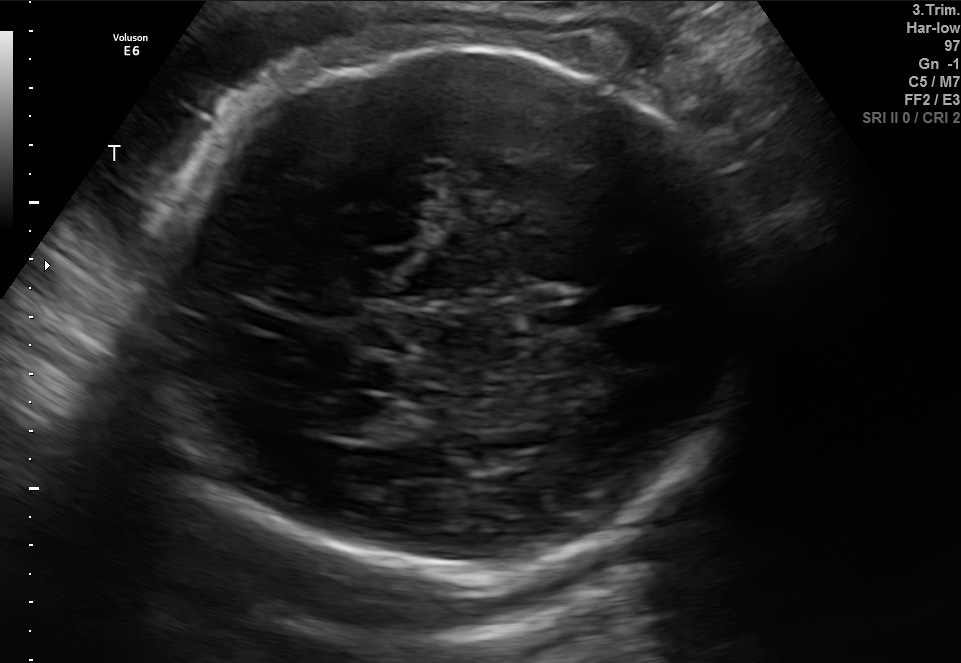
Fetal brain, trans-thalamic plane. Where is the fetal head?

Head bounding box: [168,43,751,594]